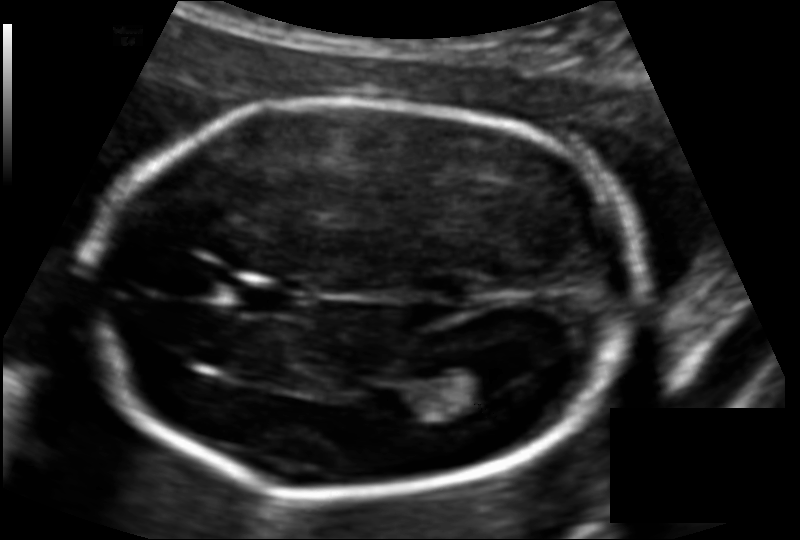
In this fetal head ultrasound, give the bounding box of the lateral ventricle. Image width: 93.9 mm.

[423,347,516,417]